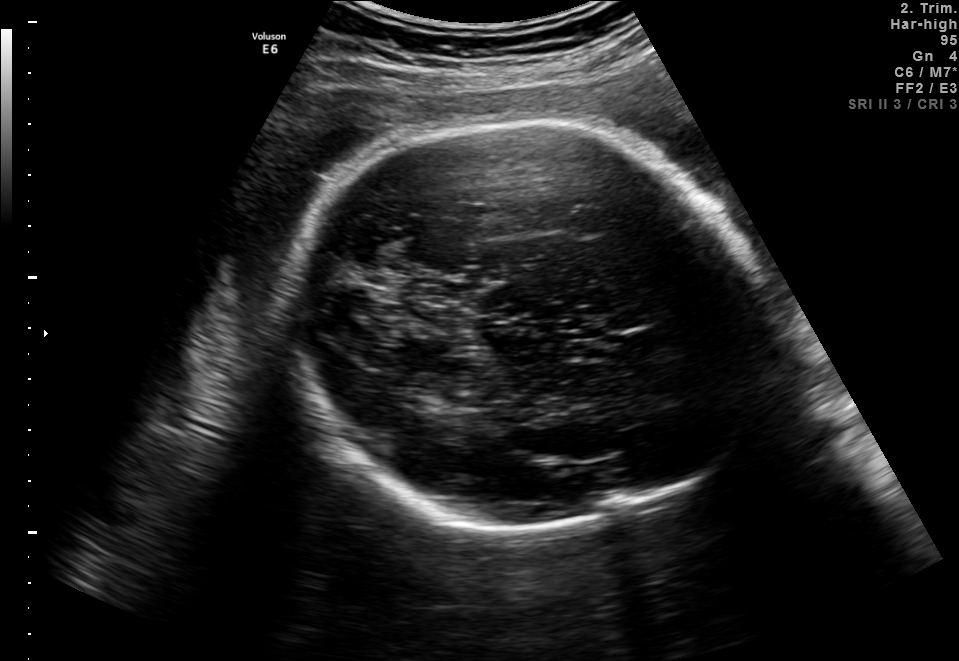
Fetal brain, trans-thalamic plane. Locate the fetal head and, if visible, the cavum septum pellucidum (CSP) and lateral ventricle (LV). Give bounding boxes as [x1,y1,x2,y2].

Head: [292,116,763,533]